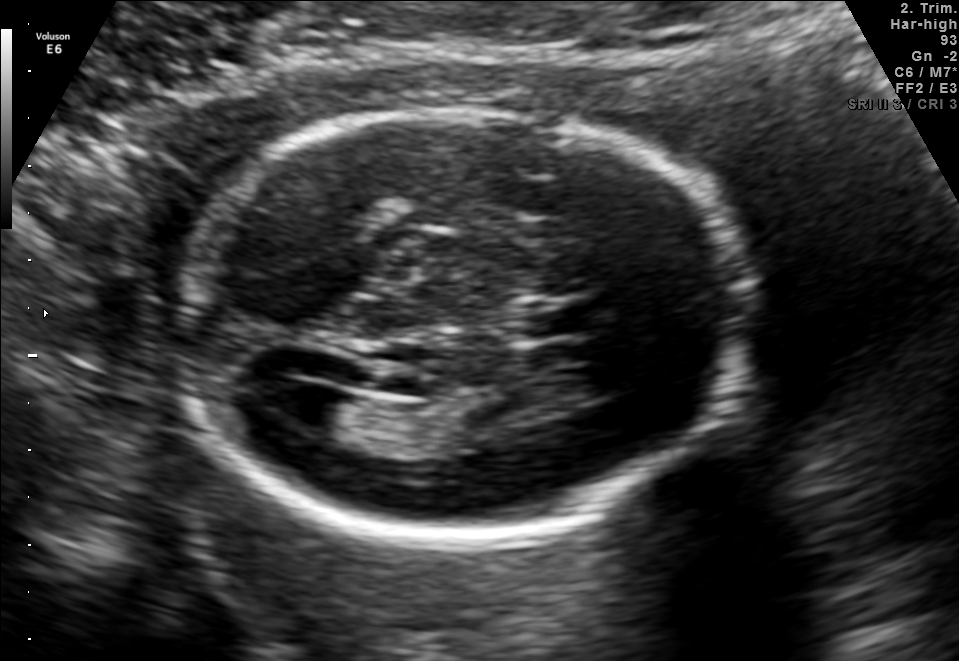
In this fetal brain, trans-ventricular plane, give the bounding box of the fetal head.

[167,95,762,556]